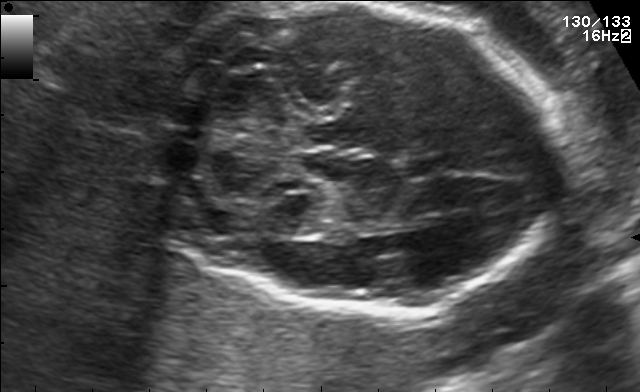
Fetal brain, trans-cerebellum plane. Where is the cavum septum pellucidum?

CSP bounding box: [399,151,455,182]